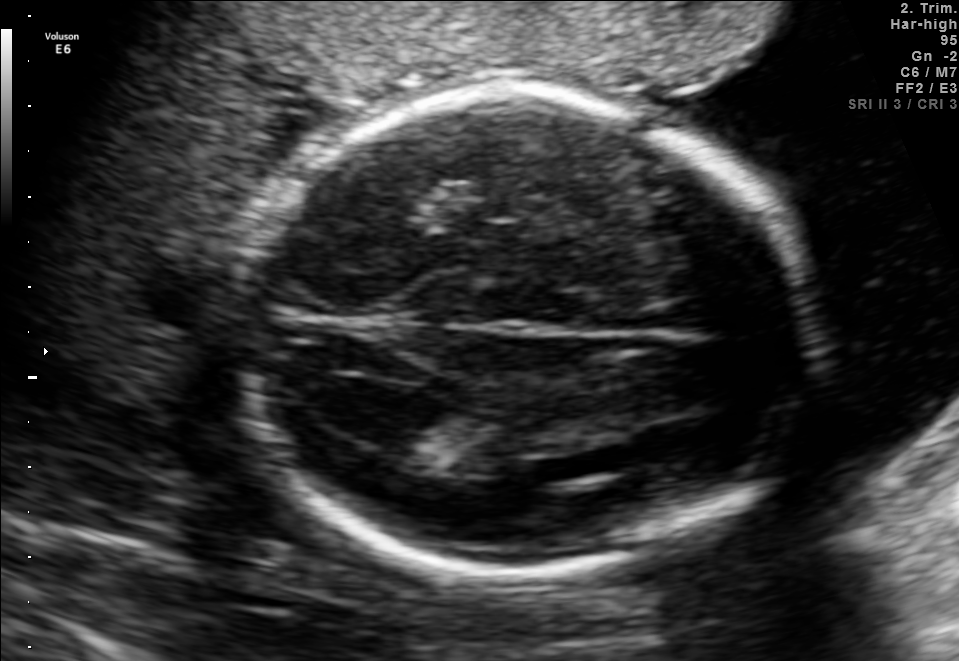
In this fetal brain, trans-ventricular plane, give bounding boxes for the head outline, cavum septum pellucidum (CSP), and lateral ventricle (LV), where visible.

Head: [223,77,836,590]
Lateral ventricle: [320,359,448,462]